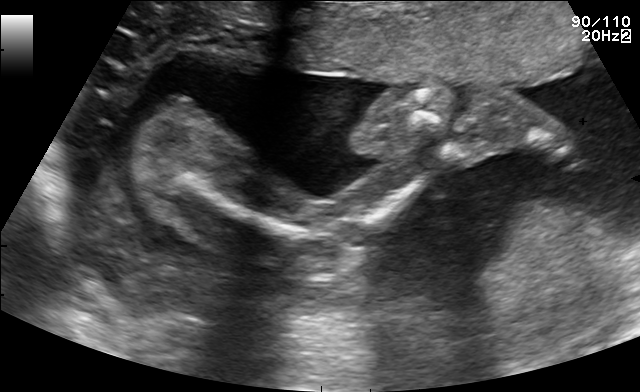
Which standard ultrasound plane is shown: fetal abdomen, fetal brain, fetal femur, fetal thorax, maternal cervix, or other? If it's fetal brain and one of the three standard brain planes (trans-thalamic, trans-cerebellum, trans-ventricular), name which.

Fetal femur